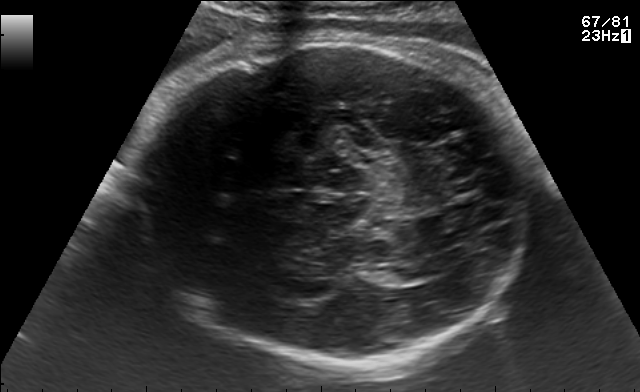
In this fetal brain, trans-thalamic plane, give bounding boxes for the head outline, cavum septum pellucidum (CSP), and lateral ventricle (LV), where visible.

Head: [129,37,531,369]
Lateral ventricle: [368,264,425,286]